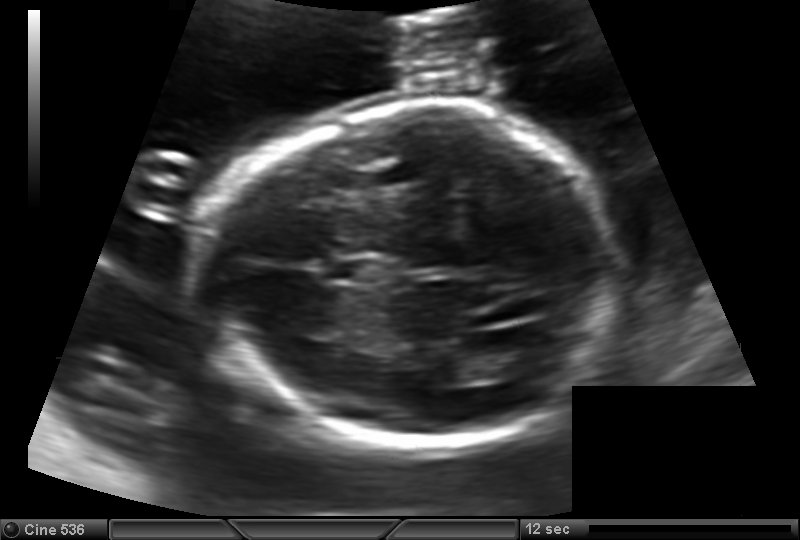
In this fetal head ultrasound, give the bounding box of the lateral ventricle. Image width: 115.2 mm.

[482,339,550,382]